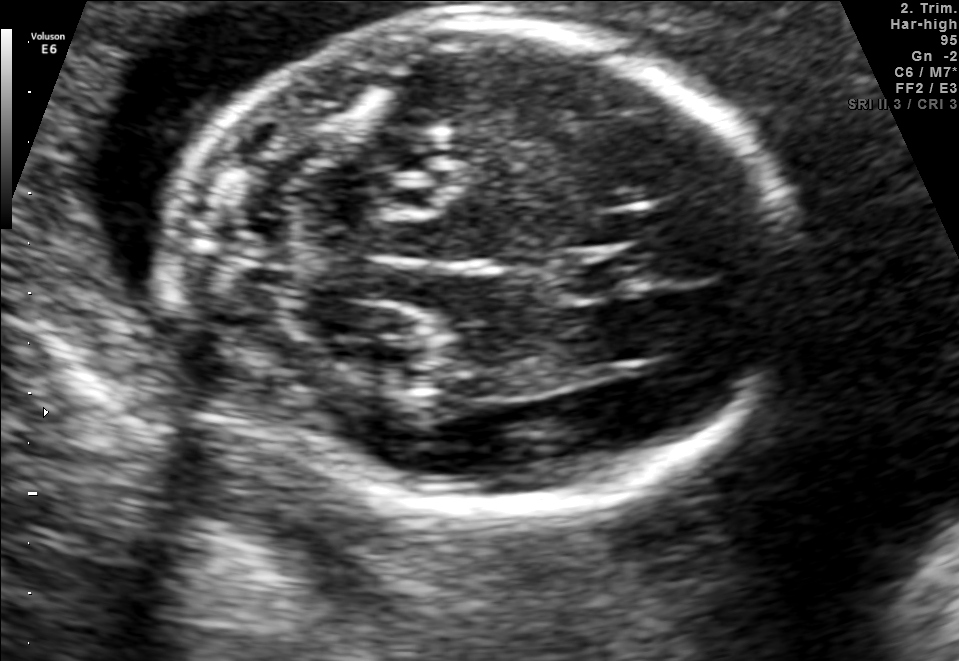
Classify this ultrasound image as one of these — fetal abdomen, fetal brain, fetal femur, fetal thorax, maternal cervix, or other. If it's fetal brain and one of the three standard brain planes (trans-thalamic, trans-cerebellum, trans-ventricular), name which.

Fetal brain (trans-cerebellum plane)